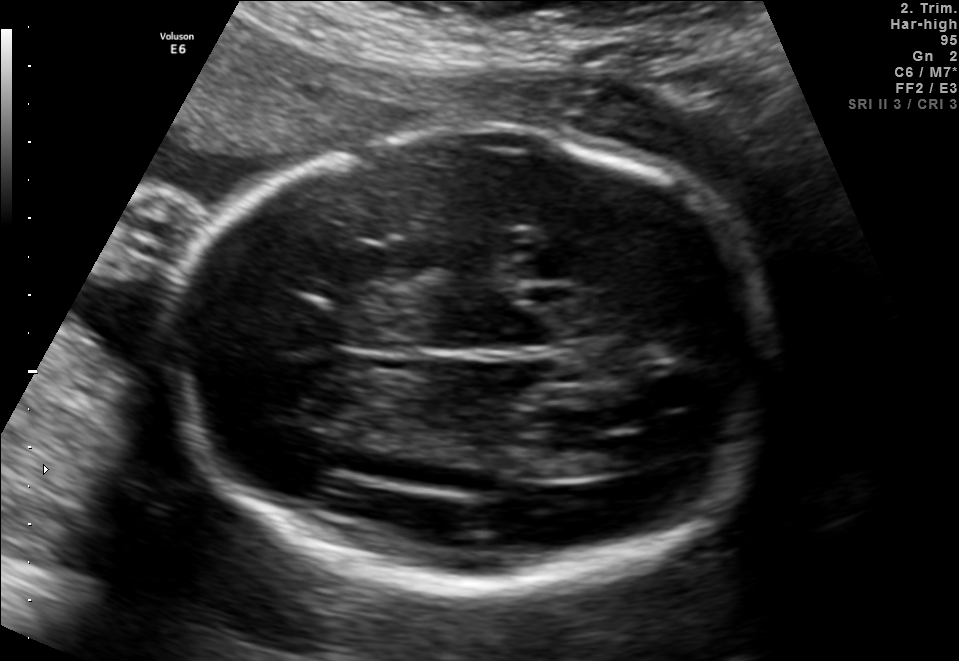
Fetal brain, trans-thalamic plane. Give [x1,y1,x2,y2] bounding boxes for each visible structure among: fetal head, CSP, LV.

Head: [160,127,787,594]